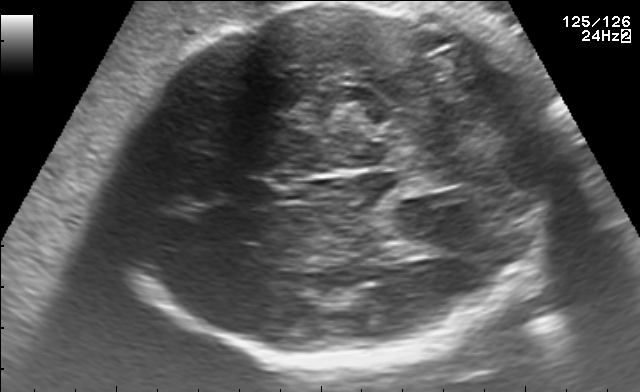
In this fetal brain, trans-thalamic plane, give the bounding box of the fetal head.

[113,2,578,366]